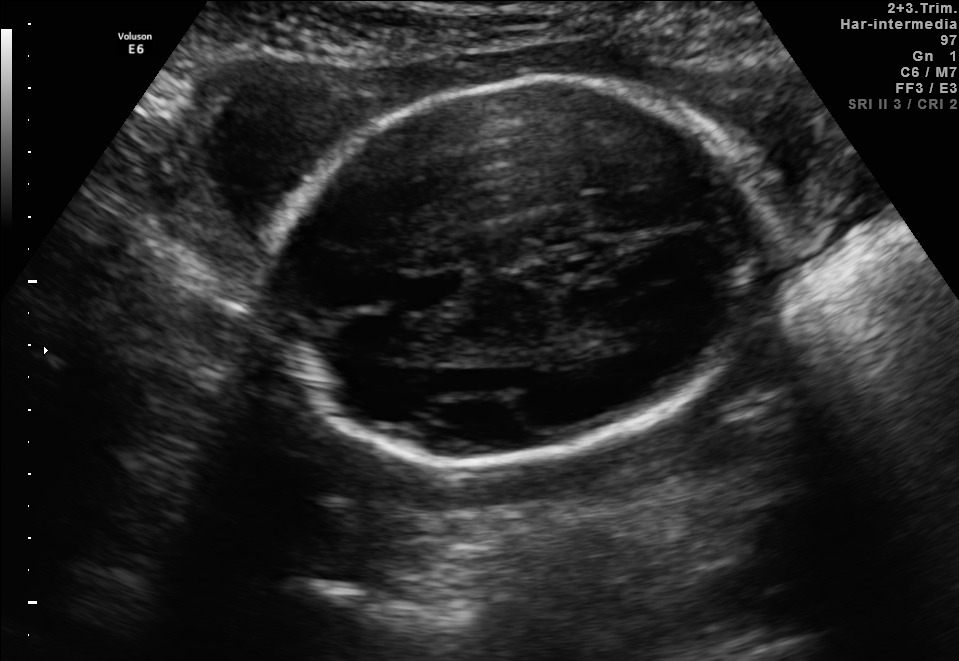
In this fetal brain, trans-thalamic plane, give bounding boxes for the head outline, cavum septum pellucidum (CSP), and lateral ventricle (LV), where visible.

Head: [264,80,763,469]
CSP: [396,271,459,305]